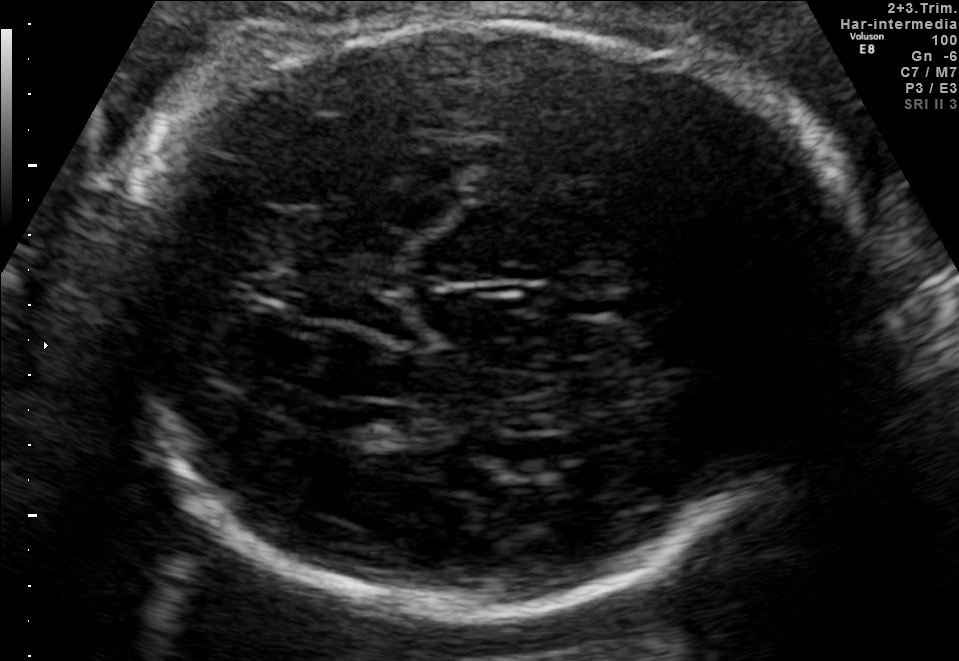
Fetal brain, trans-thalamic plane. Locate the fetal head and, if visible, the cavum septum pellucidum (CSP) and lateral ventricle (LV). Give bounding boxes as [x1,y1,x2,y2].

Head: [119,19,866,616]
CSP: [560,293,626,319]
Lateral ventricle: [325,400,417,447]